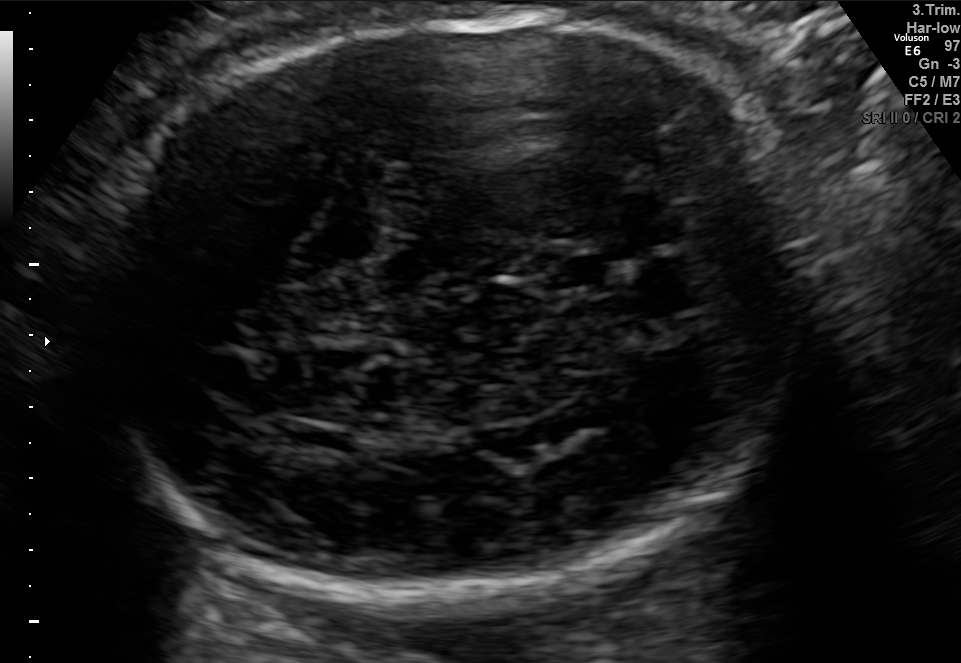
Fetal brain, trans-thalamic plane. Where is the cavum septum pellucidum?

CSP bounding box: [547,253,607,291]